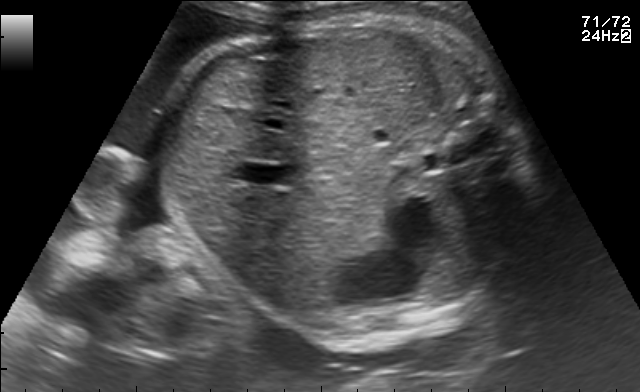
This is a 2D ultrasound frame. Does it show fetal abdomen, fetal brain, fetal femur, fetal thorax, maternal cervix, or other? If it's fetal brain and one of the three standard brain planes (trans-thalamic, trans-cerebellum, trans-ventricular), name which.

Fetal abdomen